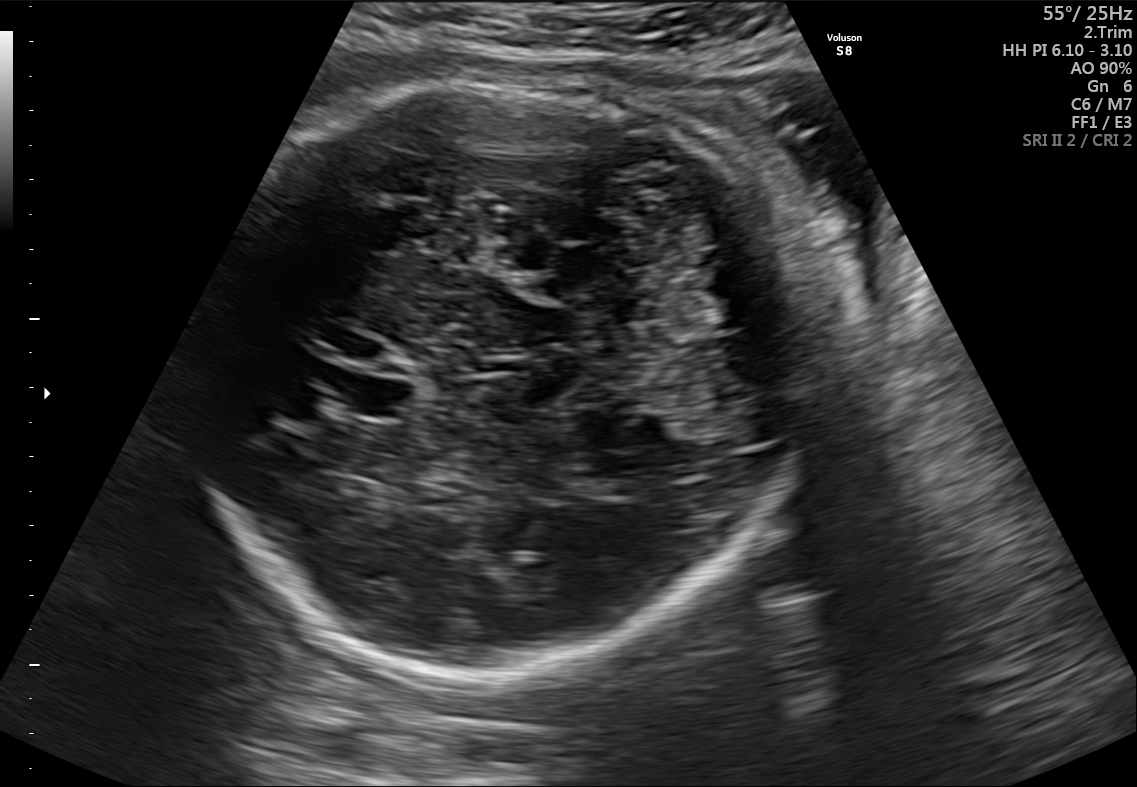
Fetal brain, trans-cerebellum plane. Where is the fetal head?

Head bounding box: [204,74,796,670]